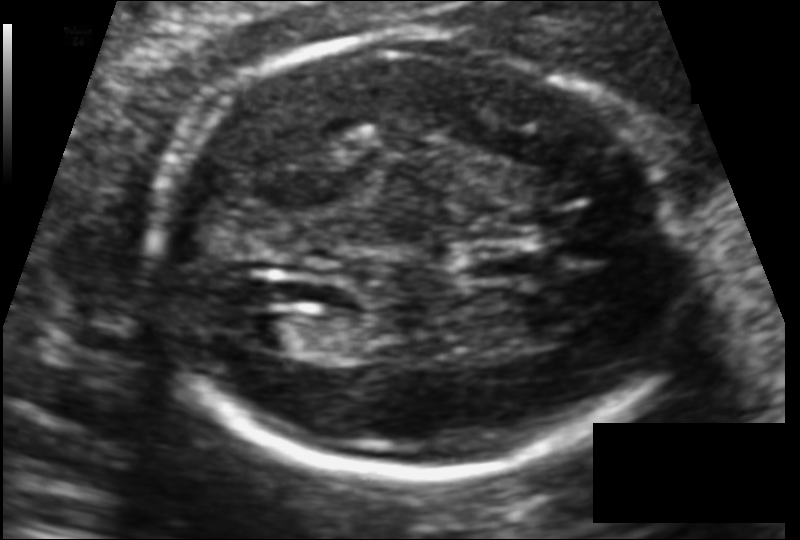
In this fetal head ultrasound, give the bounding box of the lateral ventricle. Image width: 88.1 mm.

[238,311,306,351]